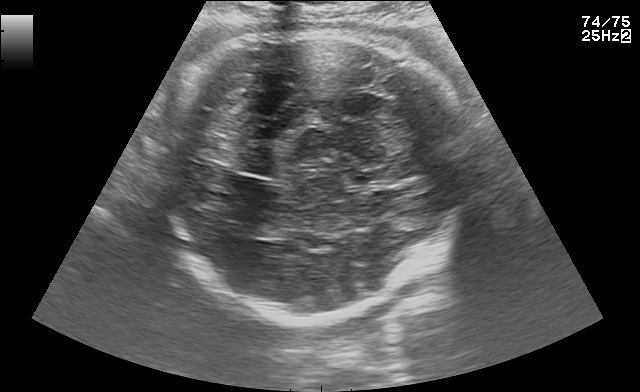
Fetal brain, trans-thalamic plane. Locate the fetal head and, if visible, the cavum septum pellucidum (CSP) and lateral ventricle (LV). Give bounding boxes as [x1,y1,x2,y2].

Head: [158,32,468,320]